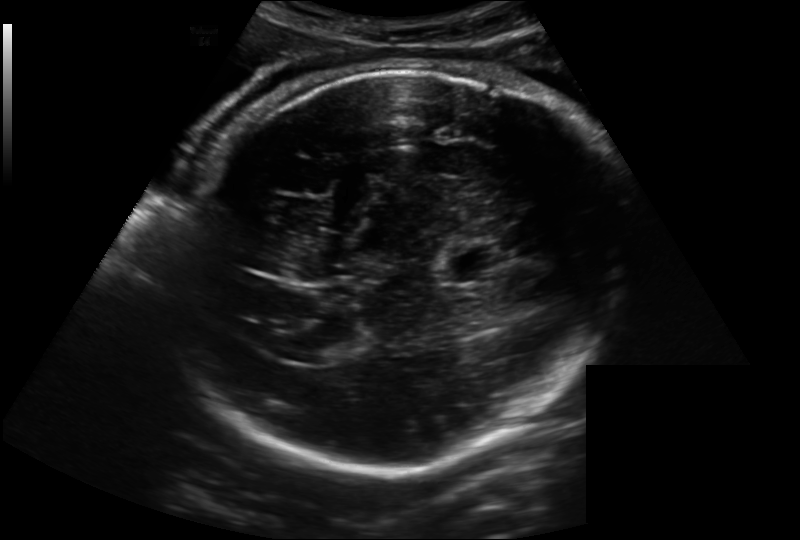
Estimate the fetal head circumference from this 2D ultrasound.

Head circumference: 299.1 mm (image width 177.2 mm).